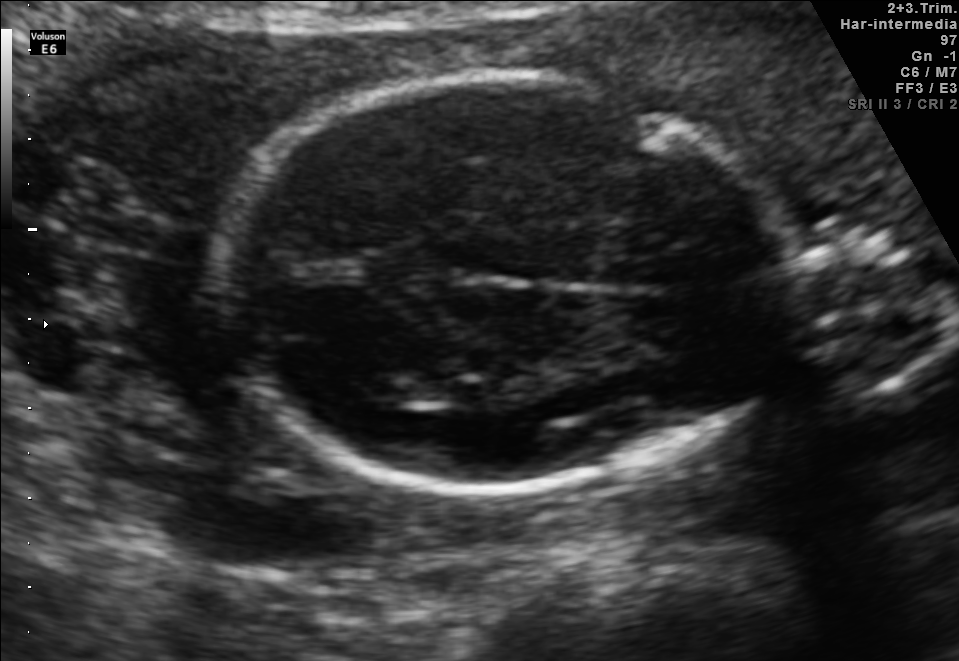
Fetal brain, trans-thalamic plane. Locate the lateral ventricle.

Lateral ventricle: [348,373,430,407]